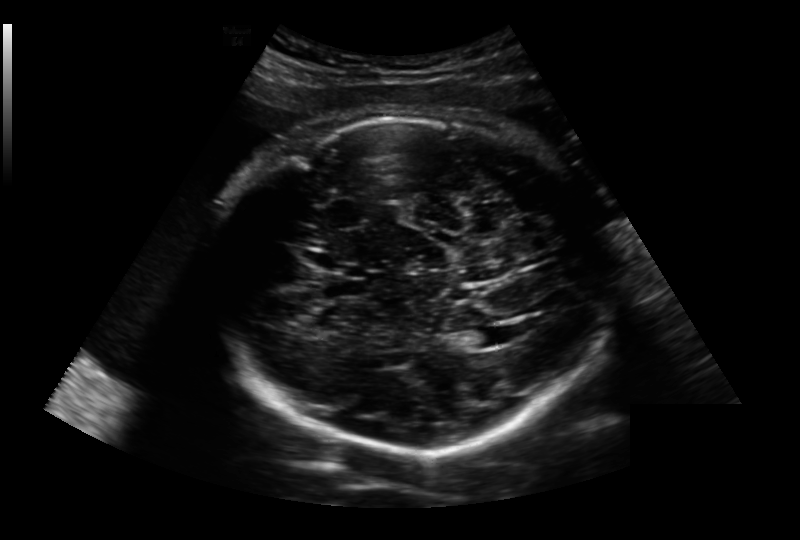
Fetal head ultrasound. Image width: 188.7 mm. Locate the cavum septum pellucidum.

CSP: [320,277,372,300]